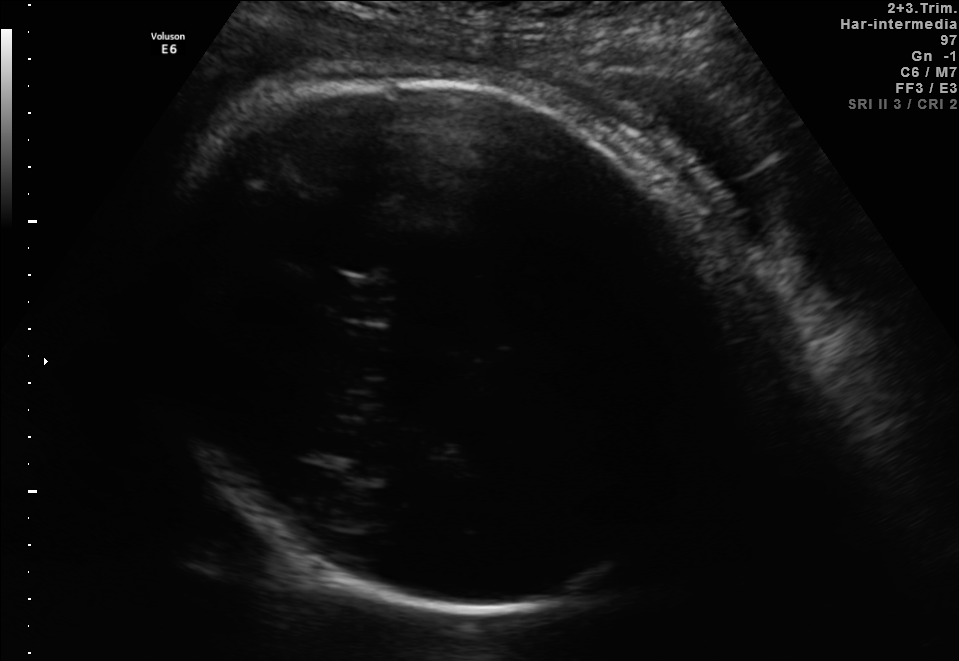
Which standard ultrasound plane is shown: fetal abdomen, fetal brain, fetal femur, fetal thorax, maternal cervix, or other? If it's fetal brain and one of the three standard brain planes (trans-thalamic, trans-cerebellum, trans-ventricular), name which.

Fetal brain (trans-thalamic plane)